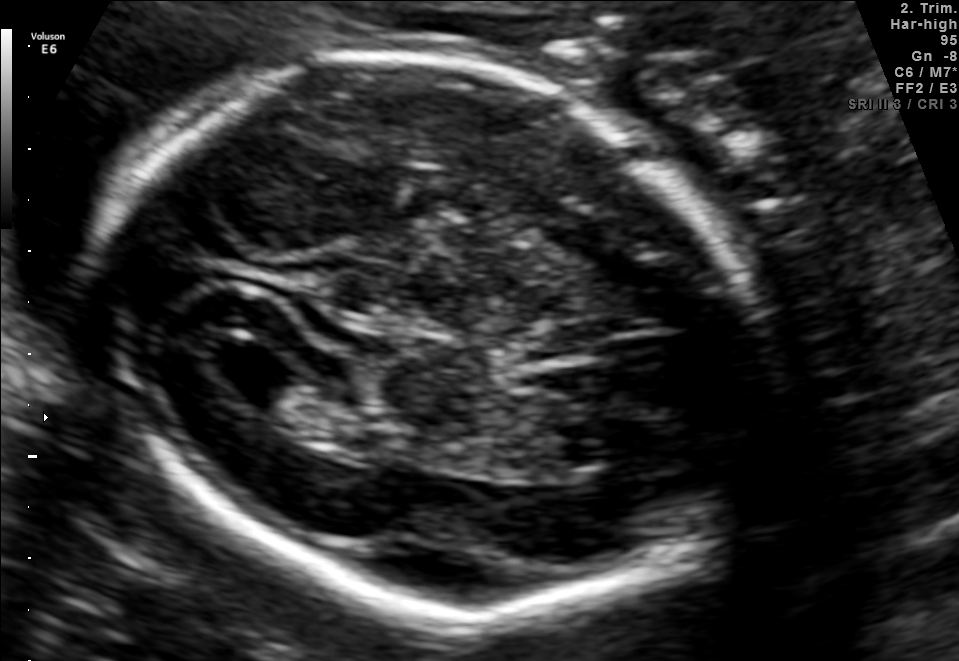
Fetal brain, trans-ventricular plane. Locate the fetal head.

Head: [71,37,788,634]